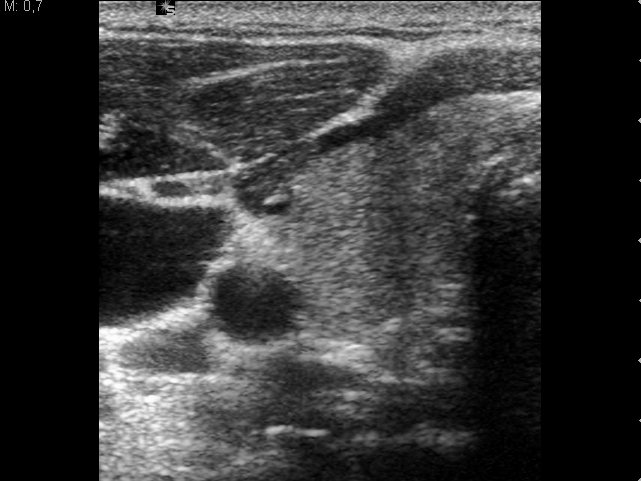
Which standard ultrasound plane is shown: fetal abdomen, fetal brain, fetal femur, fetal thorax, maternal cervix, or other? If it's fetal brain and one of the three standard brain planes (trans-thalamic, trans-cerebellum, trans-ventricular), name which.

Other